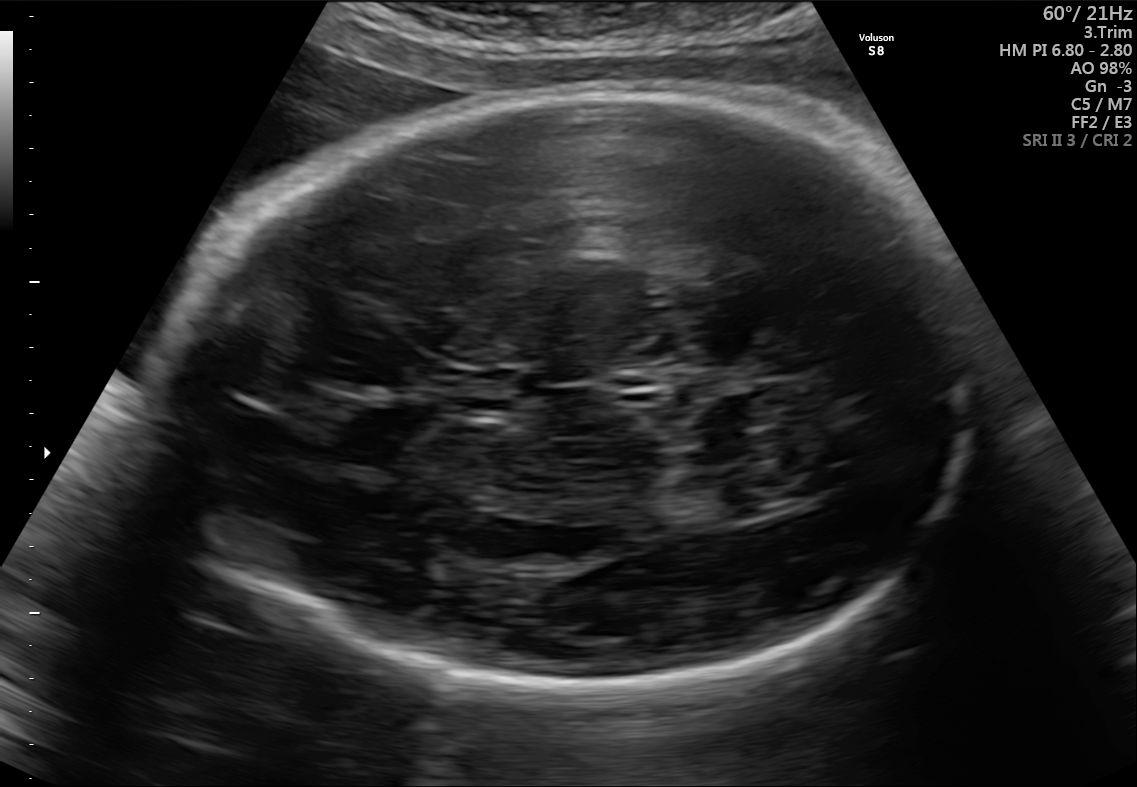
Fetal brain, trans-thalamic plane. Locate the fetal head.

Head: [161,94,978,705]